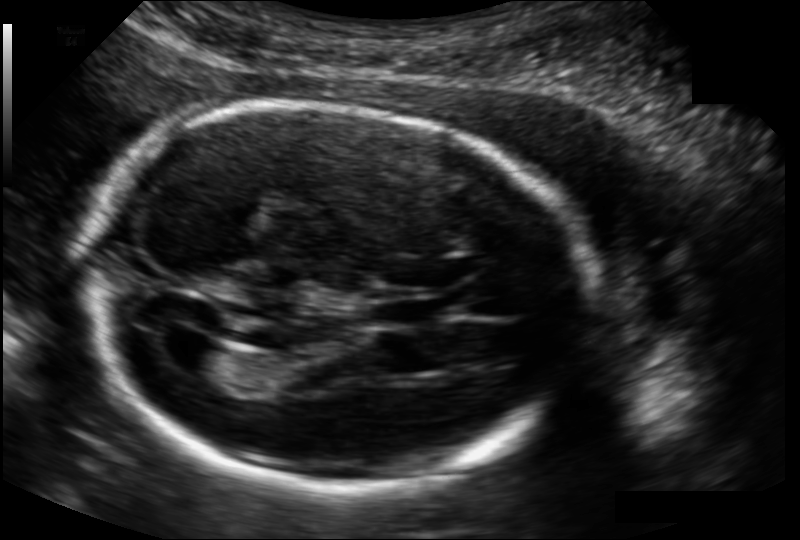
In this fetal head ultrasound, give the bounding box of the fetal head. Image width: 107.6 mm.

[90,107,586,489]